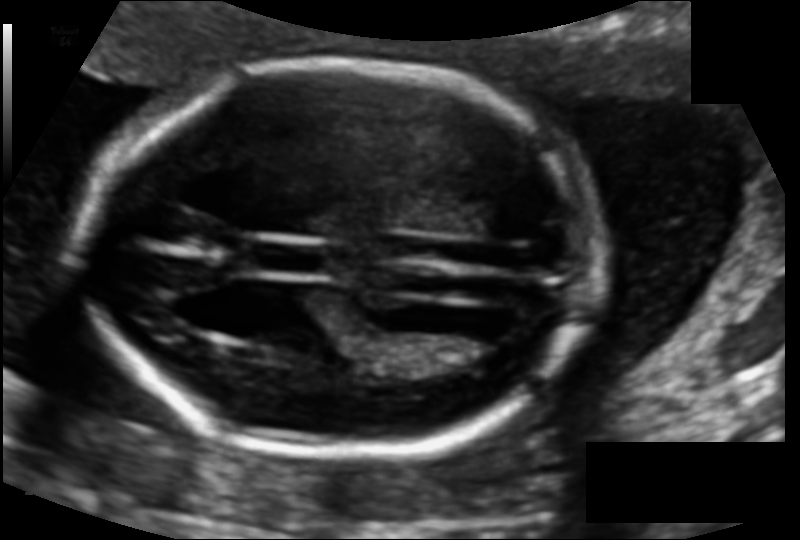
In this fetal head ultrasound, give the bounding box of the fetal head. Image width: 88.3 mm.

[78,60,591,453]